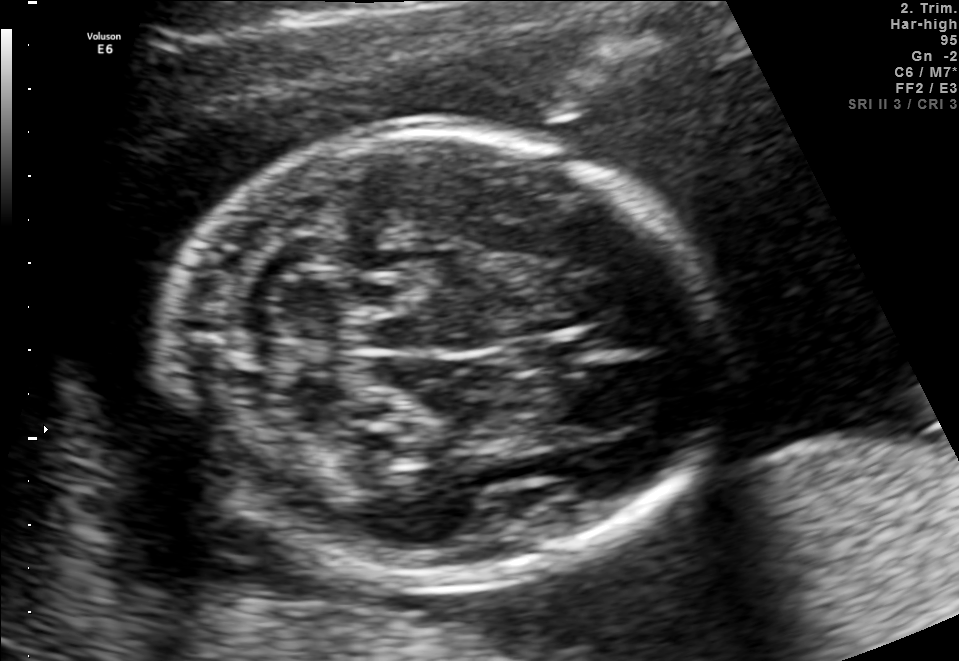
Fetal brain, trans-cerebellum plane. Locate the fetal head.

Head: [174,124,723,579]